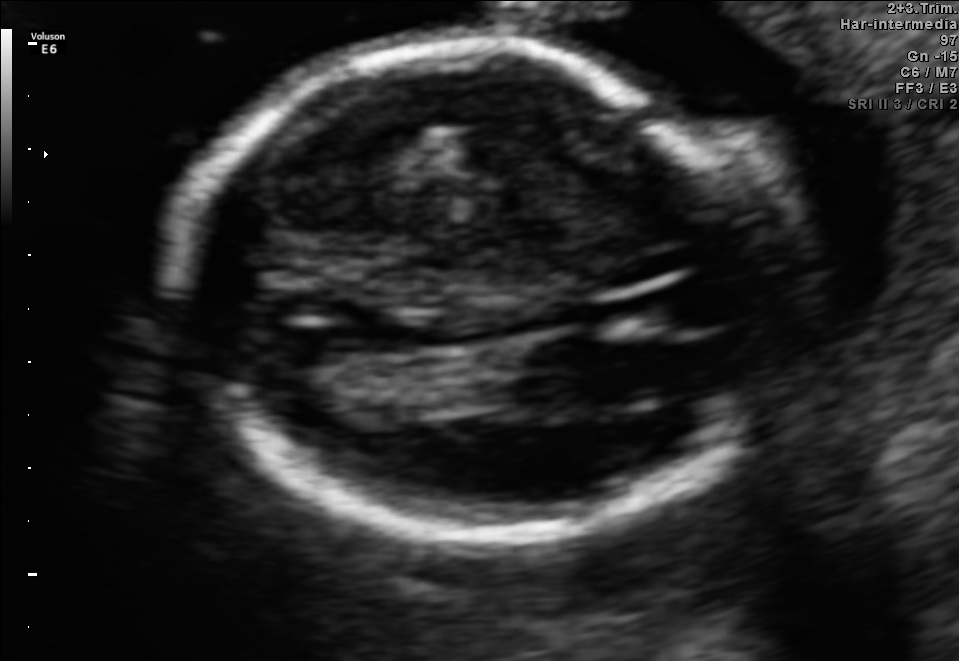
In this fetal brain, trans-thalamic plane, give the bounding box of the fetal head.

[169,43,764,536]